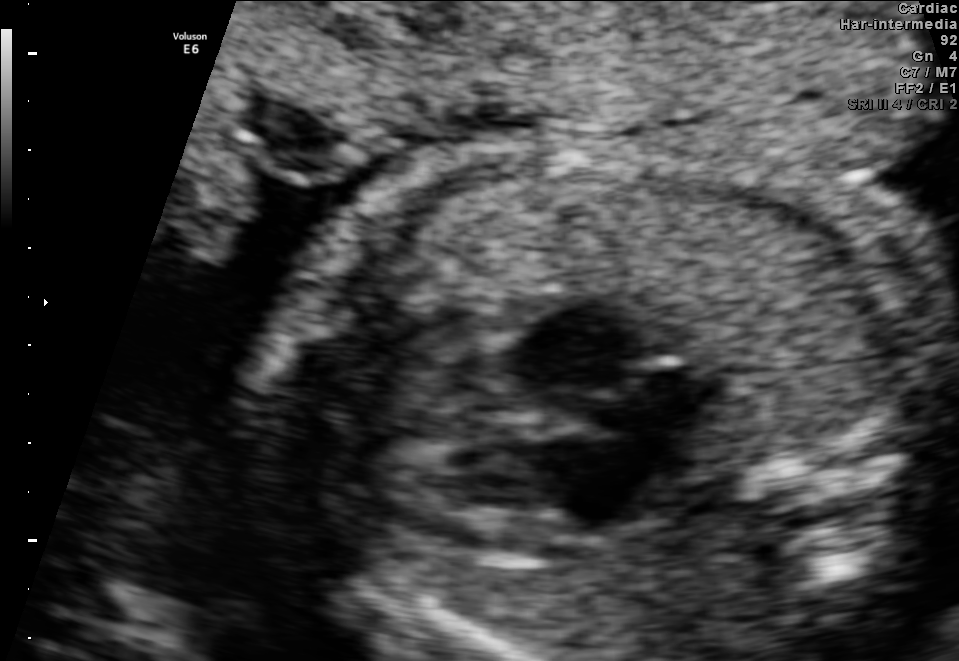
Identify the standard plane in this ultrasound image: fetal abdomen, fetal brain, fetal femur, fetal thorax, maternal cervix, or other. If it's fetal brain and one of the three standard brain planes (trans-thalamic, trans-cerebellum, trans-ventricular), name which.

Fetal thorax